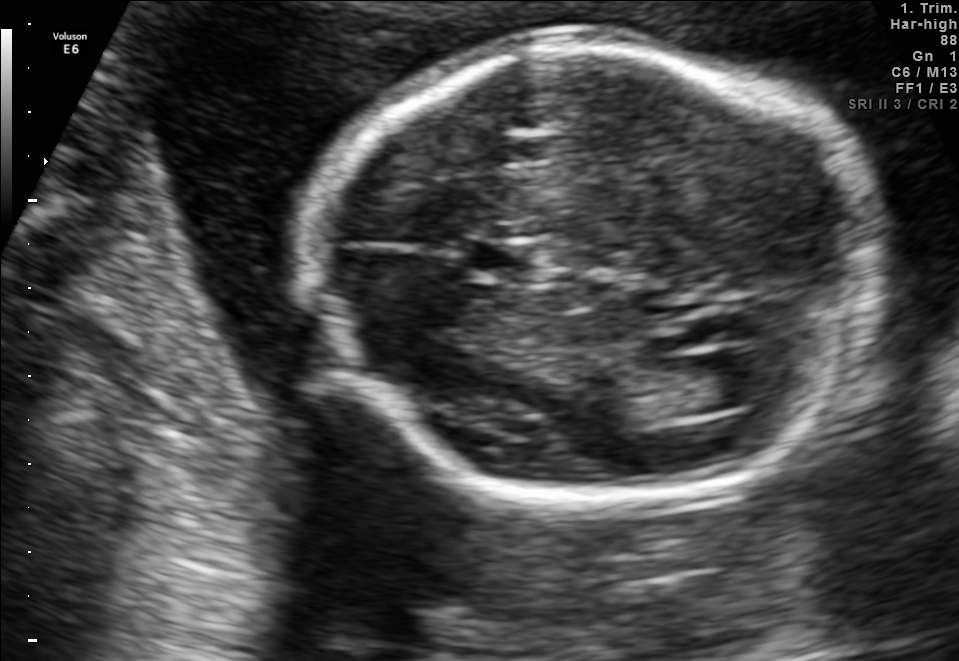
Fetal brain, trans-ventricular plane. Locate the cavum septum pellucidum.

CSP: [471,241,539,282]